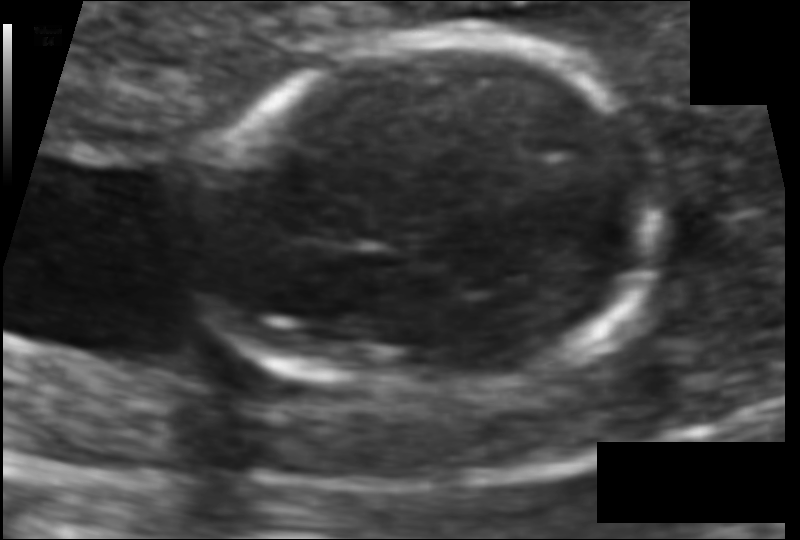
Fetal head ultrasound. Image width: 62.9 mm. Locate the fetal head.

Head: [190,33,657,404]